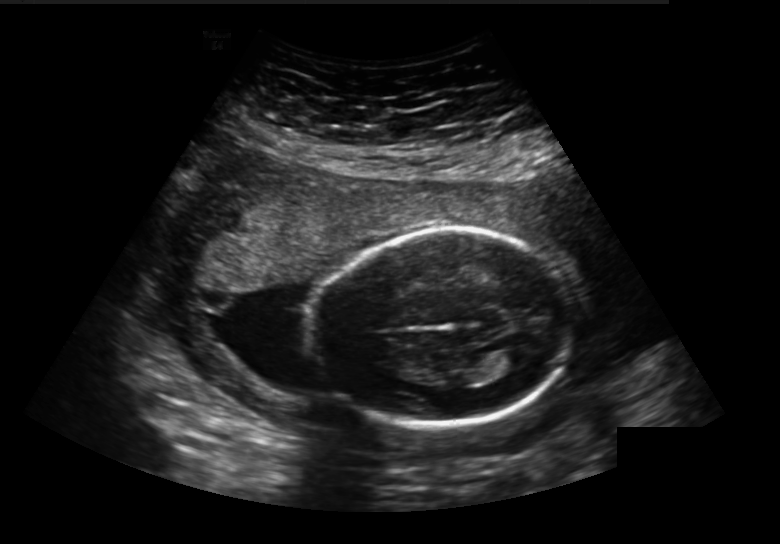
Fetal head ultrasound. Image width: 184.0 mm. Give [x1,y1,x2,y2] bounding boxes for each visible structure among: fetal head, CSP, LV.

Head: [314,230,572,428]
Lateral ventricle: [496,342,536,375]